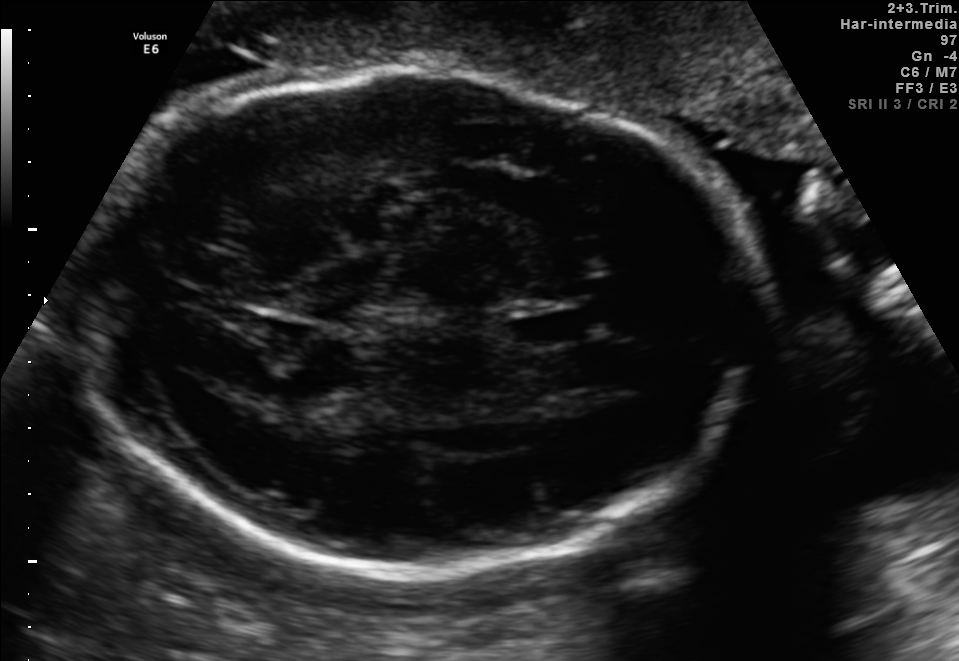
Fetal brain, trans-thalamic plane. Where is the cavum septum pellucidum?

CSP bounding box: [508,307,588,353]